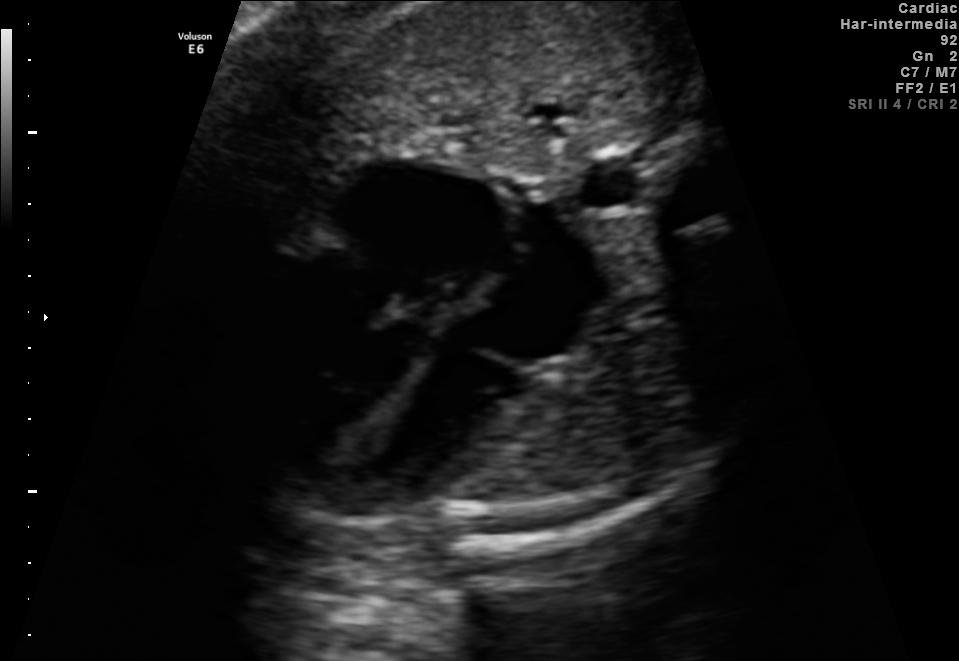
This is a 2D ultrasound frame. Does it show fetal abdomen, fetal brain, fetal femur, fetal thorax, maternal cervix, or other? If it's fetal brain and one of the three standard brain planes (trans-thalamic, trans-cerebellum, trans-ventricular), name which.

Fetal thorax